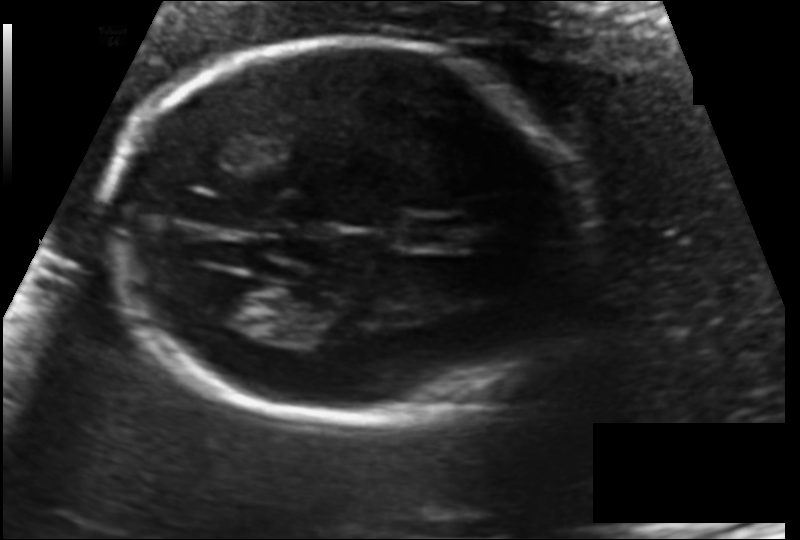
In this fetal head ultrasound, give the bounding box of the lateral ventricle. Image width: 97.9 mm.

[195,270,282,335]